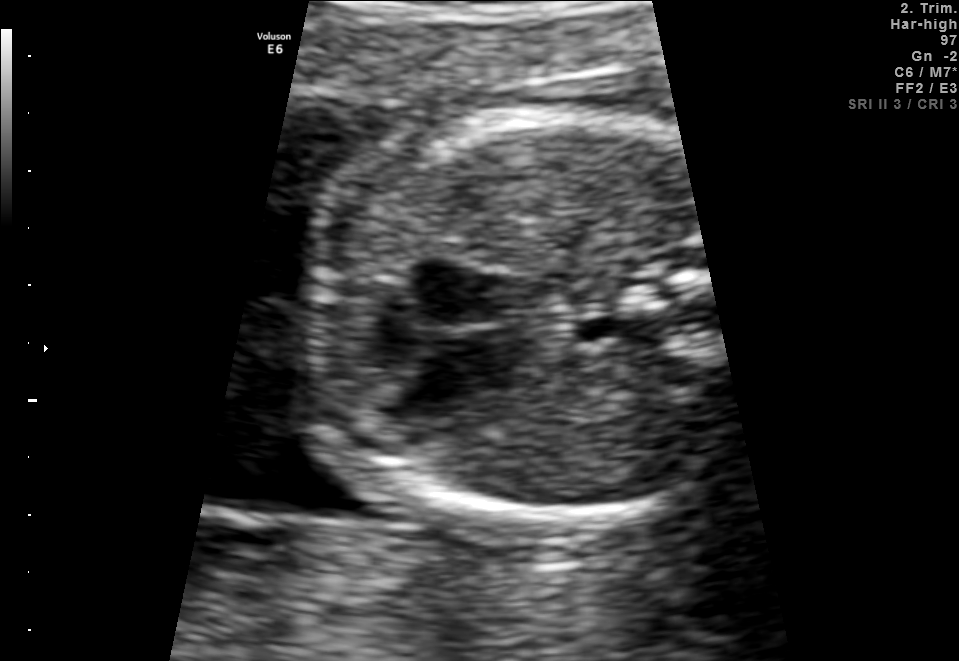
Identify the standard plane in this ultrasound image: fetal abdomen, fetal brain, fetal femur, fetal thorax, maternal cervix, or other. If it's fetal brain and one of the three standard brain planes (trans-thalamic, trans-cerebellum, trans-ventricular), name which.

Fetal thorax